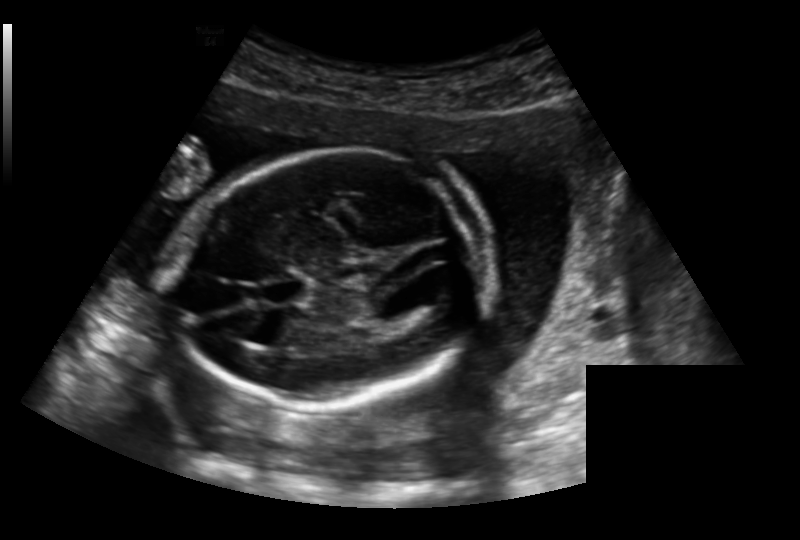
Fetal head ultrasound. Image width: 152.5 mm. Locate the fetal head and, if visible, the cavum septum pellucidum (CSP) and lateral ventricle (LV). Give bounding boxes as [x1,y1,x2,y2].

Head: [177,149,483,404]
CSP: [263,275,307,306]
Lateral ventricle: [404,262,461,306]